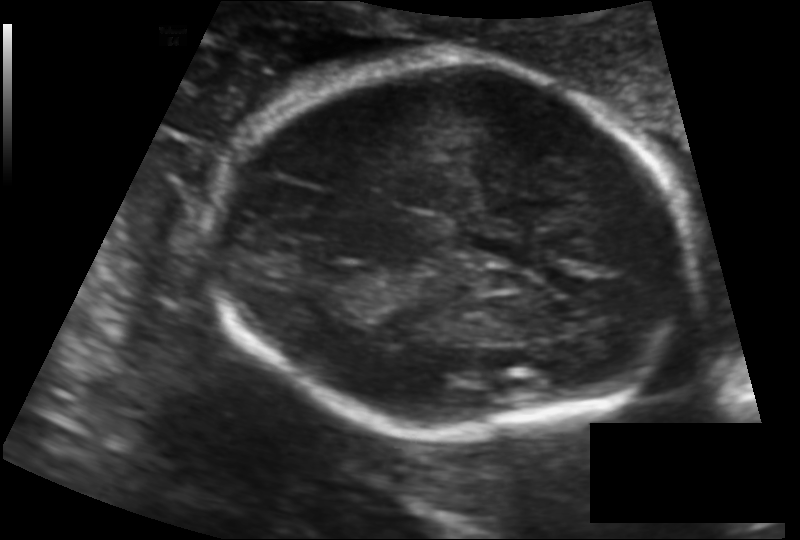
What is the fetal head circumference? Image width is 102.5 mm.

179.8 mm